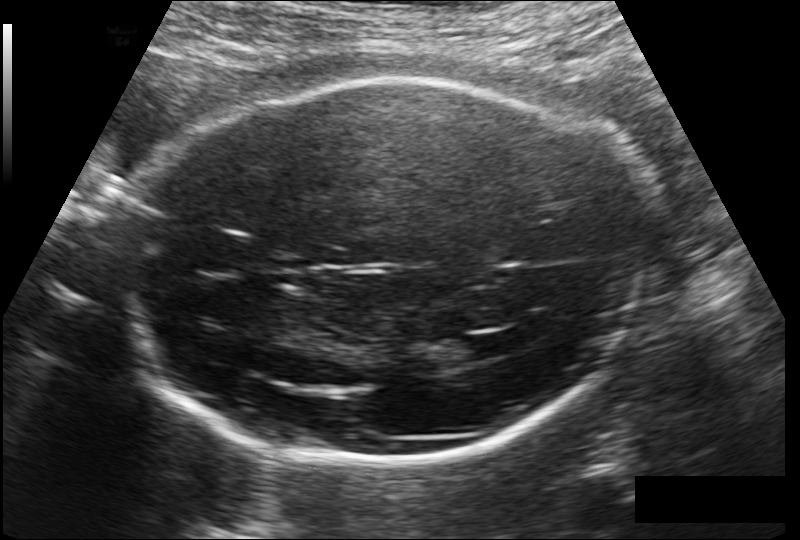
Measure the fetal head circumference shown in this ultrasound image. Image width: 142.1 mm.

Head circumference: 262.3 mm.